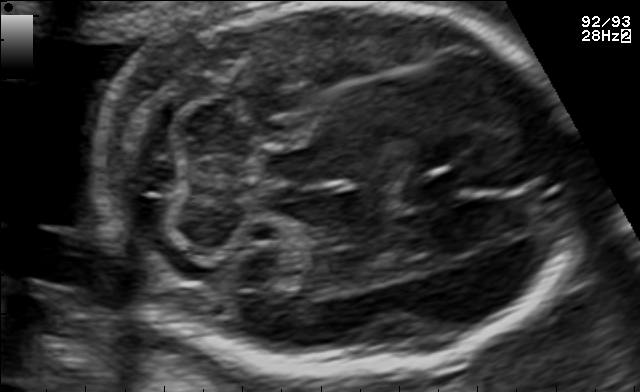
In this fetal brain, trans-cerebellum plane, give the bounding box of the cavum septum pellucidum.

[412,161,476,208]